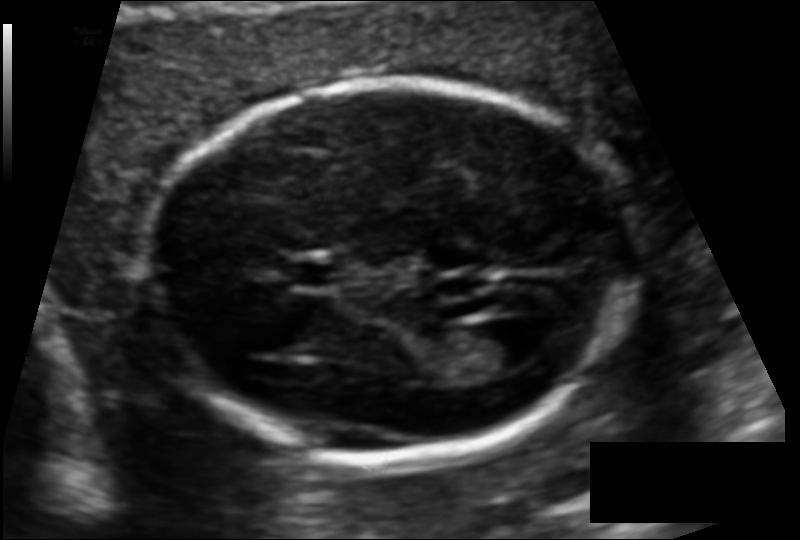
Fetal head ultrasound. Image width: 88.0 mm. Locate the fetal head and, if visible, the cavum septum pellucidum (CSP) and lateral ventricle (LV). Give bounding boxes as [x1,y1,x2,y2].

Head: [147,79,633,457]
CSP: [287,263,343,286]
Lateral ventricle: [462,309,552,380]